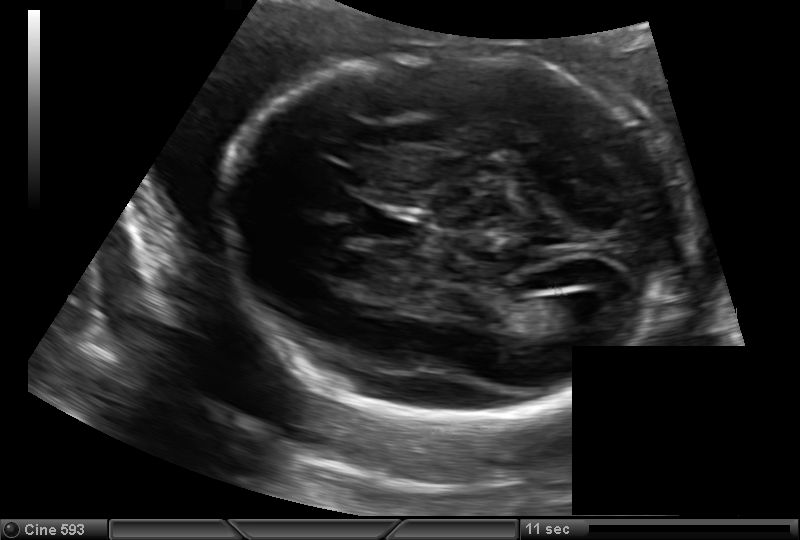
Fetal head ultrasound. Image width: 115.2 mm. Locate the cavum septum pellucidum.

CSP: [366,207,431,247]